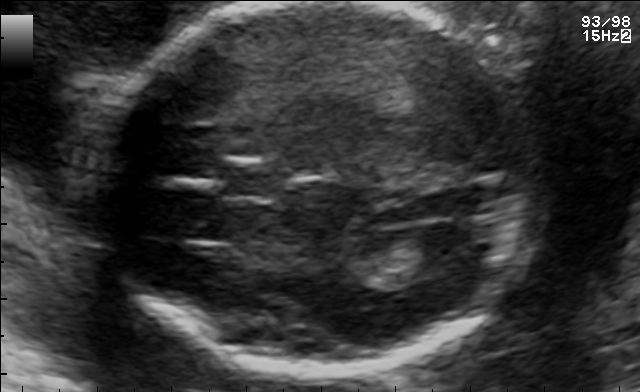
Fetal brain, trans-ventricular plane. Give [x1,y1,x2,y2] bounding boxes for each visible structure among: fetal head, CSP, LV.

Head: [78,2,555,379]